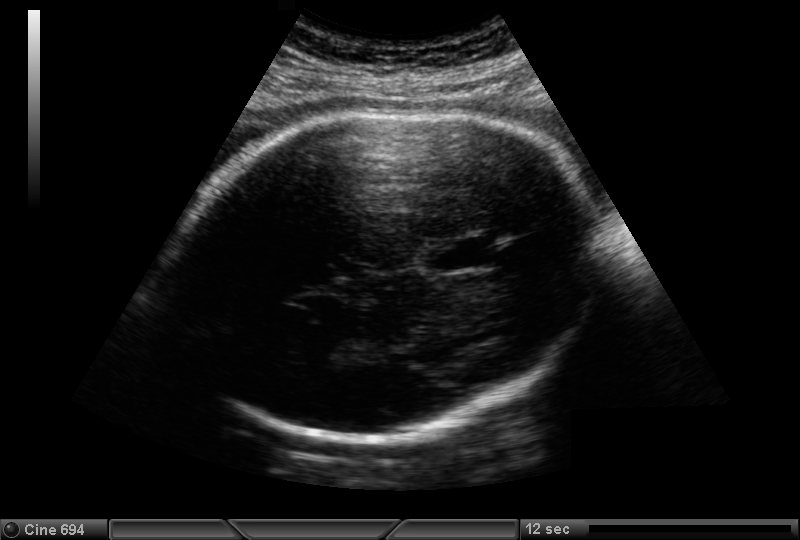
What is the fetal head circumference? Image width is 176.7 mm.

272.8 mm